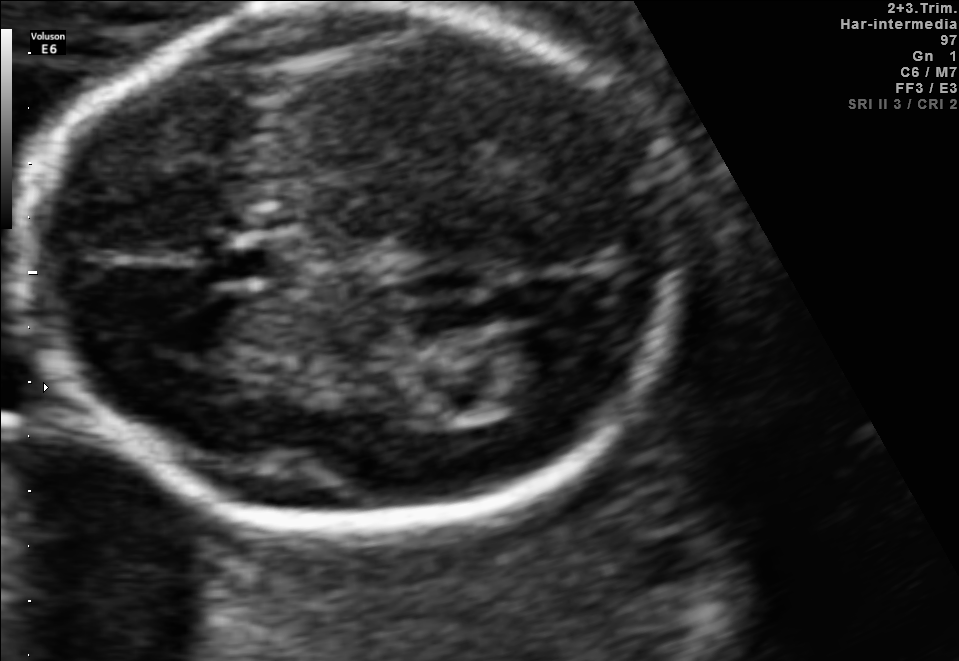
In this fetal brain, trans-thalamic plane, give bounding boxes for the head outline, cavum septum pellucidum (CSP), and lateral ventricle (LV), where visible.

Head: [16,3,687,546]
CSP: [204,233,303,287]
Lateral ventricle: [475,326,581,410]